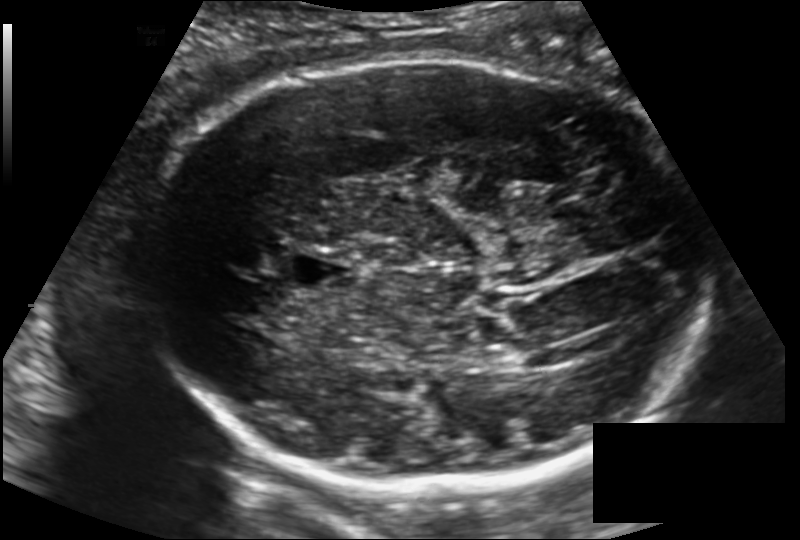
Fetal head ultrasound. Image width: 136.5 mm. Where is the lateral ventricle?

Lateral ventricle bounding box: [494,338,546,370]